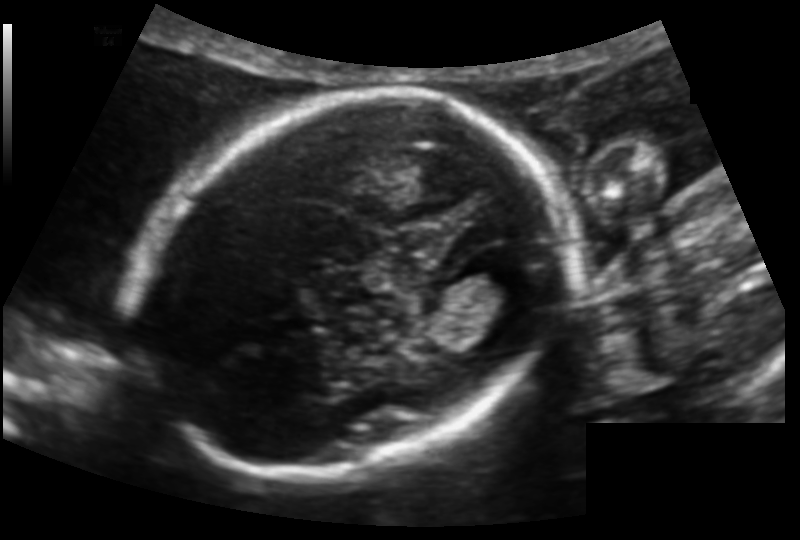
From this fetal ultrasound, estimate the head circumference (image width 98.5 mm).

Head circumference: 159.1 mm.